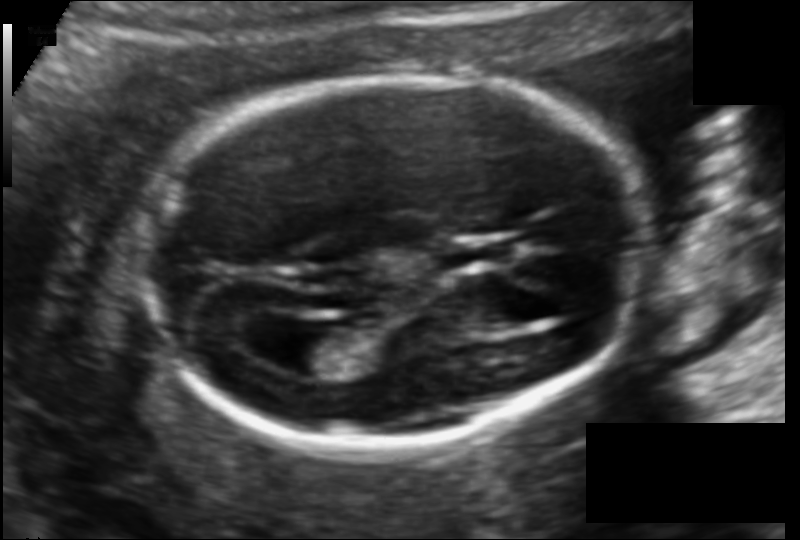
Estimate the fetal head circumference from this 2D ultrasound.

Head circumference: 158.9 mm (image width 91.5 mm).